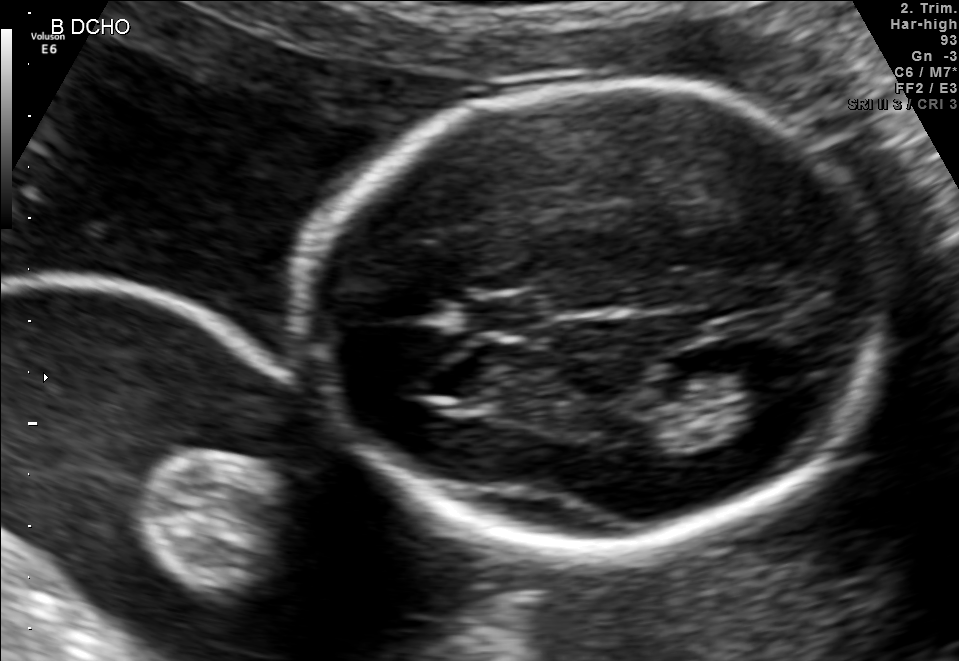
In this fetal brain, trans-thalamic plane, give the bounding box of the fetal head.

[297,80,892,555]